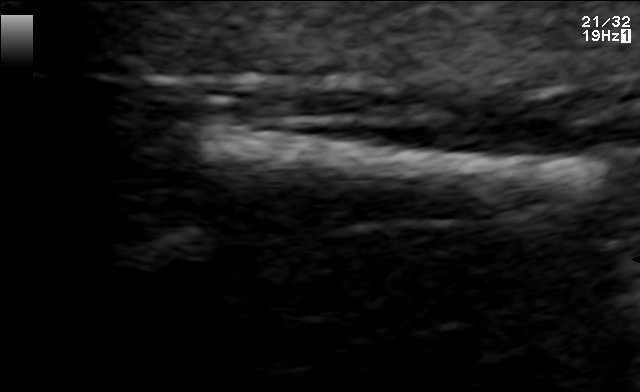
Which standard ultrasound plane is shown: fetal abdomen, fetal brain, fetal femur, fetal thorax, maternal cervix, or other? If it's fetal brain and one of the three standard brain planes (trans-thalamic, trans-cerebellum, trans-ventricular), name which.

Fetal femur